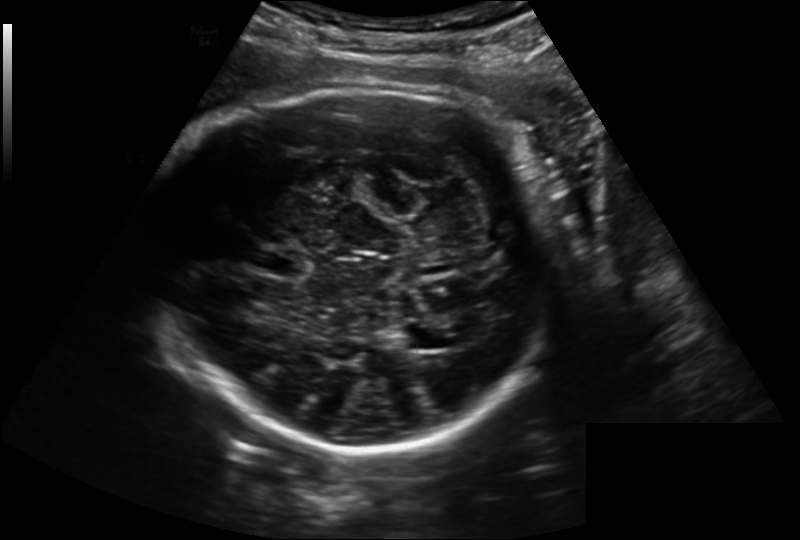
In this fetal head ultrasound, give bounding boxes for the head outline, cavum septum pellucidum (CSP), and lateral ventricle (LV), where visible. Image width: 177.2 mm.

Head: [148,80,554,447]
CSP: [251,245,312,284]
Lateral ventricle: [398,327,439,349]